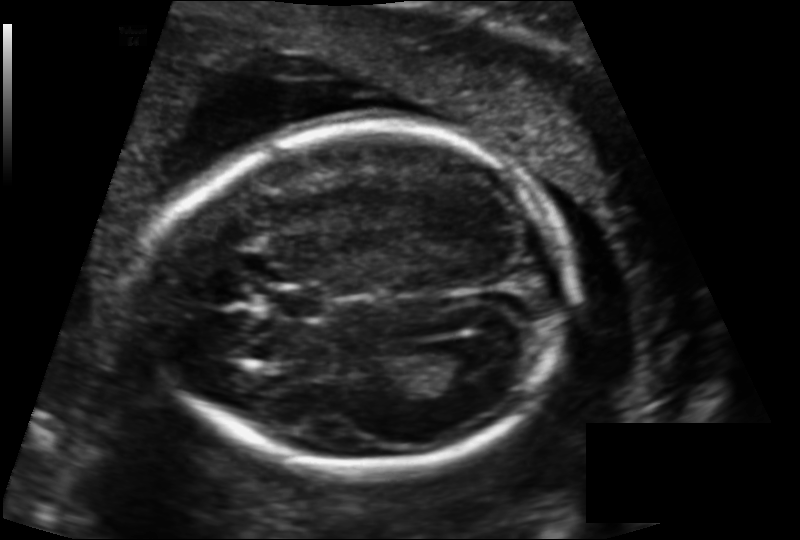
In this fetal head ultrasound, give the bounding box of the fetal head. Image width: 109.5 mm.

[152,118,568,474]